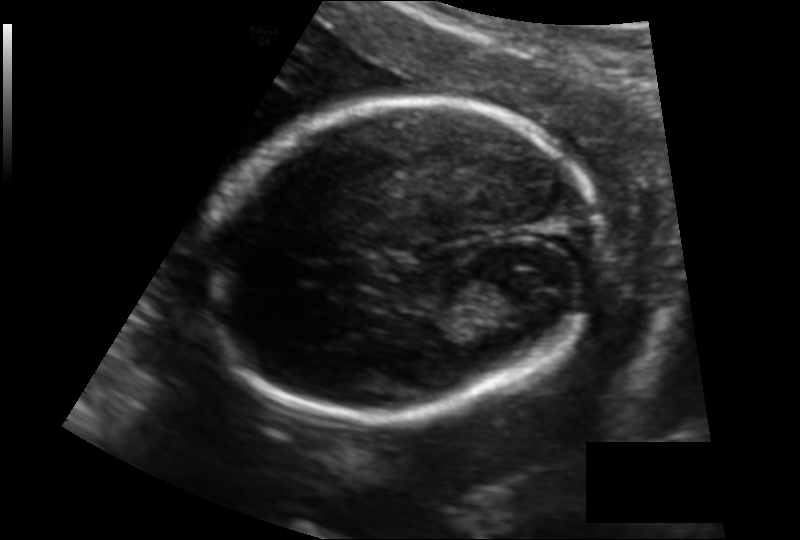
Estimate the fetal head circumference from this 2D ultrasound. Image width: 112.2 mm.

Head circumference: 163.2 mm.